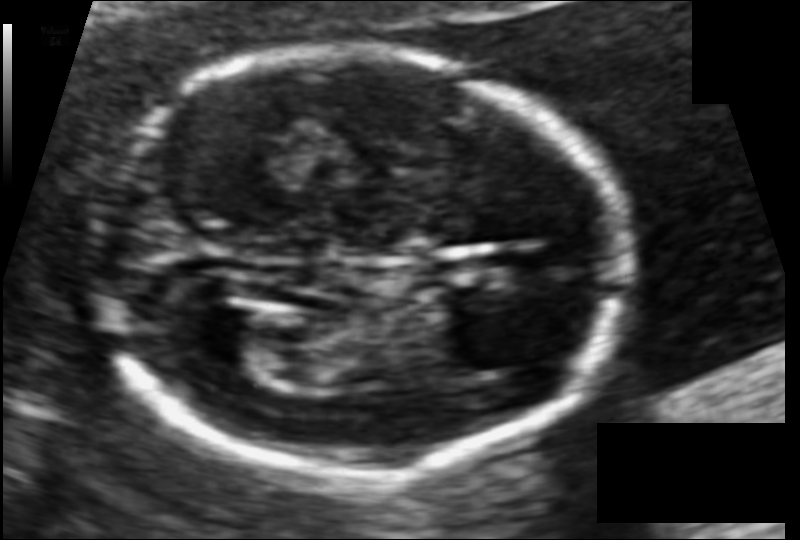
Estimate the fetal head circumference from this 2D ultrasound.

Head circumference: 135.4 mm (image width 69.9 mm).